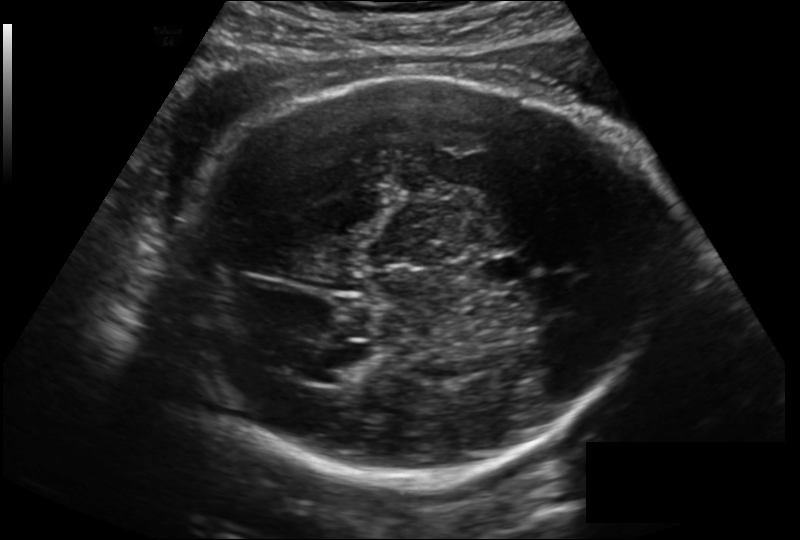
Fetal head ultrasound. Image width: 159.3 mm. Locate the fetal head and, if visible, the cavum septum pellucidum (CSP) and lateral ventricle (LV). Give bounding boxes as [x1,y1,x2,y2].

Head: [167,76,657,477]
CSP: [474,246,532,293]
Lateral ventricle: [313,348,372,386]